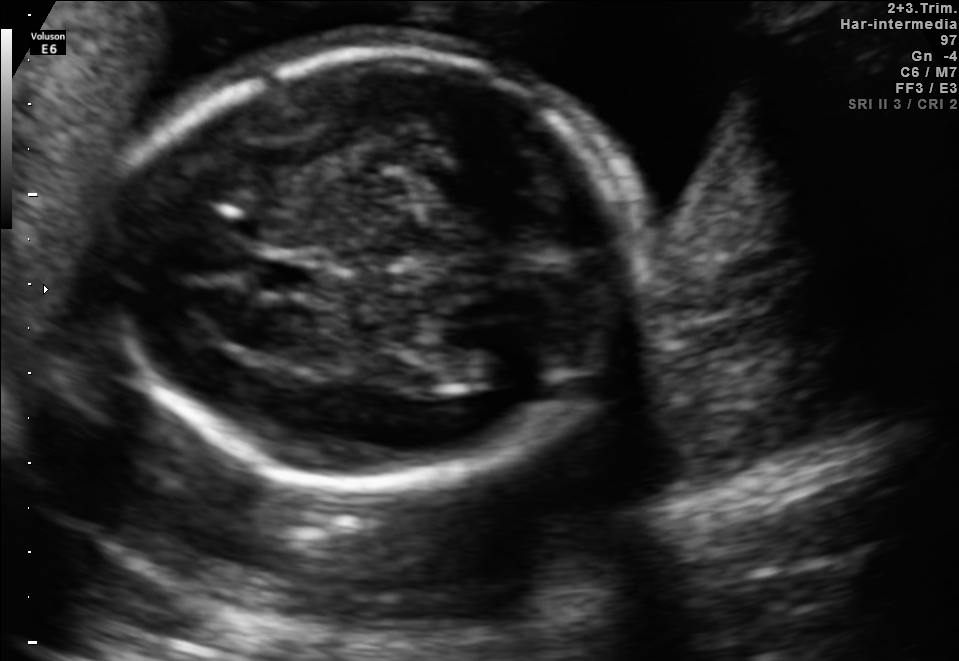
In this fetal brain, trans-thalamic plane, give the bounding box of the fetal head.

[111,48,648,473]